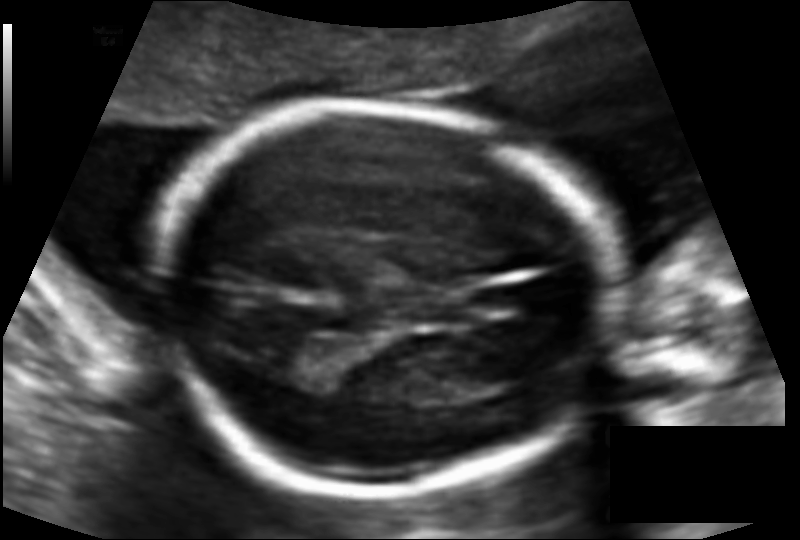
Estimate the fetal head circumference from this 2D ultrasound.

Head circumference: 153.4 mm (image width 87.7 mm).